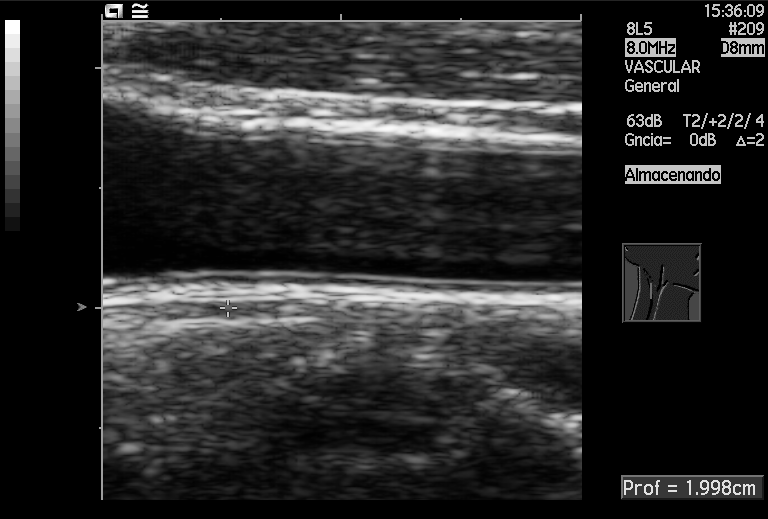
Which standard ultrasound plane is shown: fetal abdomen, fetal brain, fetal femur, fetal thorax, maternal cervix, or other? If it's fetal brain and one of the three standard brain planes (trans-thalamic, trans-cerebellum, trans-ventricular), name which.

Other